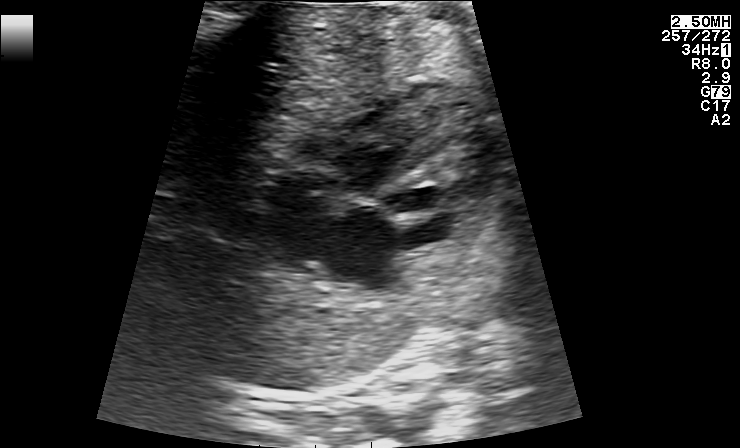
Identify the standard plane in this ultrasound image: fetal abdomen, fetal brain, fetal femur, fetal thorax, maternal cervix, or other. If it's fetal brain and one of the three standard brain planes (trans-thalamic, trans-cerebellum, trans-ventricular), name which.

Fetal thorax